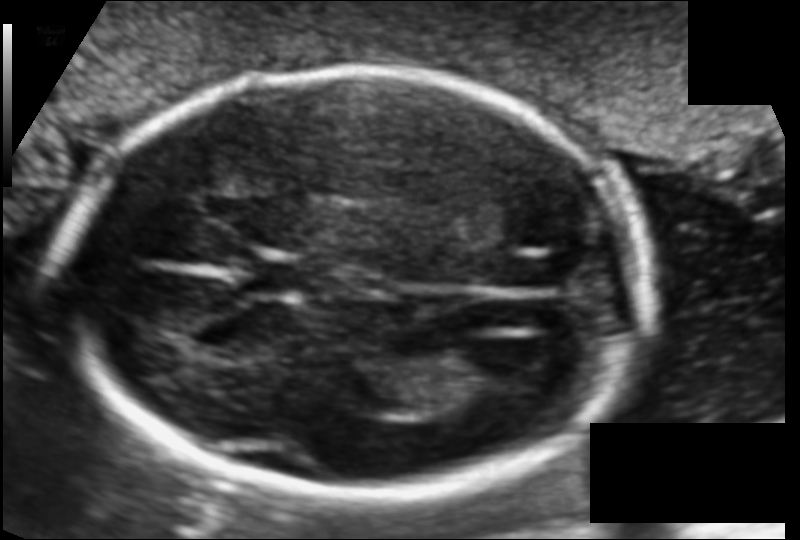
In this fetal head ultrasound, give bounding boxes for the head outline, cavum septum pellucidum (CSP), and lateral ventricle (LV), where visible. Image width: 87.9 mm.

Head: [69,69,644,495]
CSP: [243,252,311,302]
Lateral ventricle: [458,340,548,389]